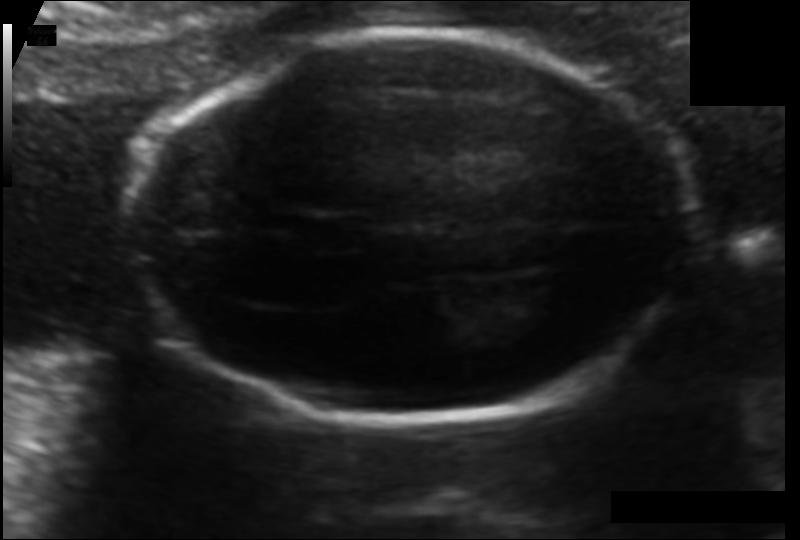
Measure the fetal head circumference shown in this ultrasound image. Image width: 82.3 mm.

Head circumference: 159.5 mm.